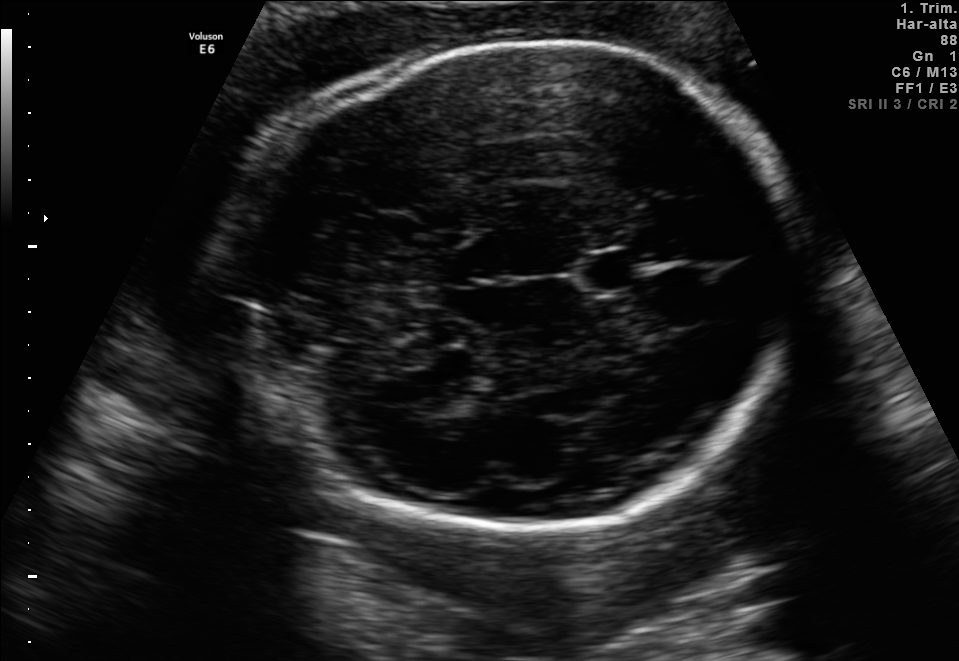
Which standard ultrasound plane is shown: fetal abdomen, fetal brain, fetal femur, fetal thorax, maternal cervix, or other? If it's fetal brain and one of the three standard brain planes (trans-thalamic, trans-cerebellum, trans-ventricular), name which.

Fetal brain (trans-thalamic plane)